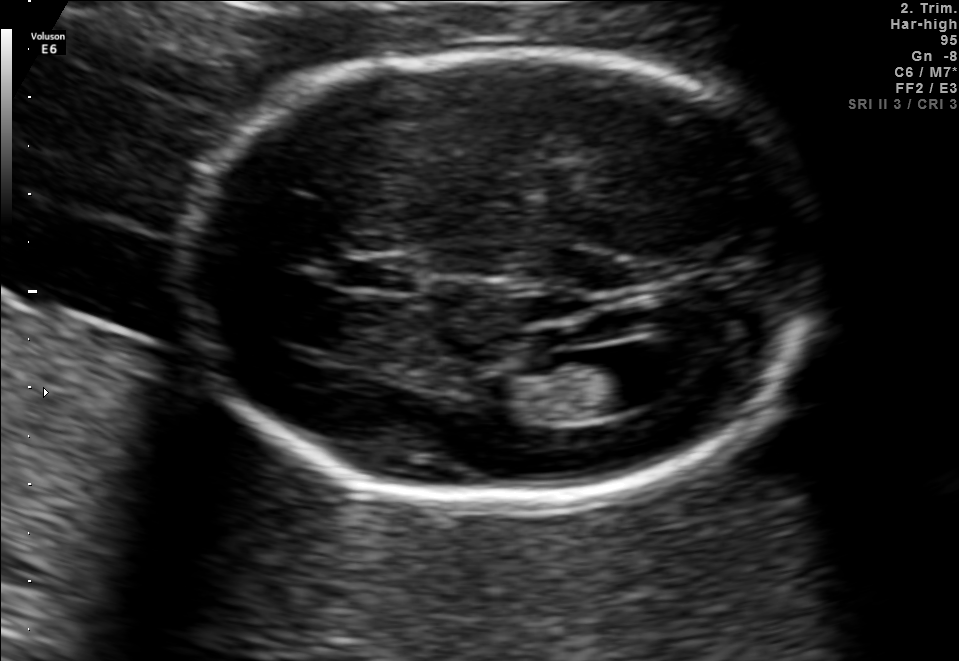
Fetal brain, trans-ventricular plane. Locate the fetal head.

Head: [174,44,823,507]